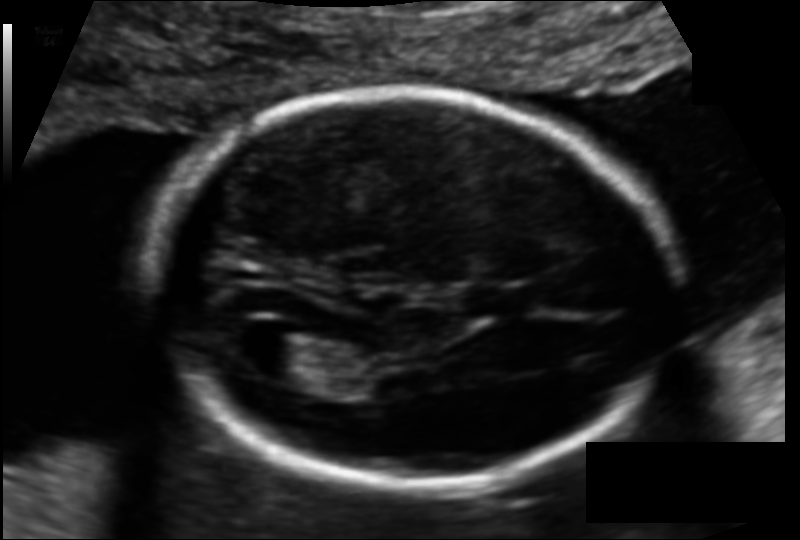
Fetal head ultrasound. Image width: 91.1 mm. Give [x1,y1,x2,y2] bounding boxes for each visible structure among: fetal head, CSP, LV.

Head: [152,89,673,485]
CSP: [466,282,532,319]
Lateral ventricle: [239,325,330,387]